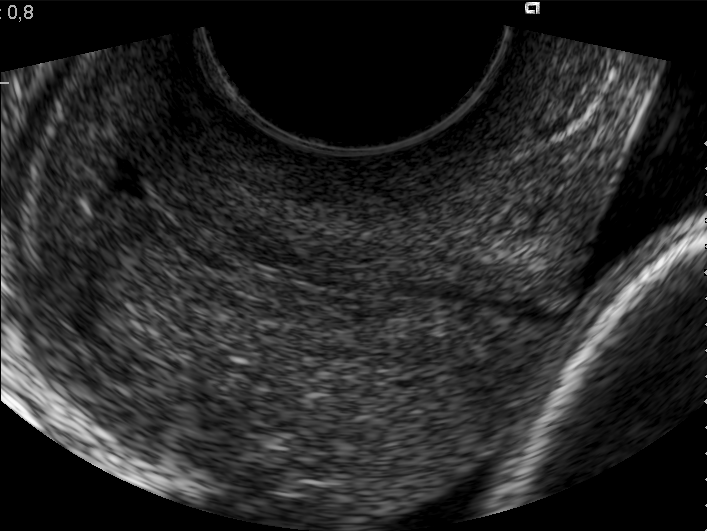
This is a 2D ultrasound frame. Does it show fetal abdomen, fetal brain, fetal femur, fetal thorax, maternal cervix, or other? If it's fetal brain and one of the three standard brain planes (trans-thalamic, trans-cerebellum, trans-ventricular), name which.

Maternal cervix